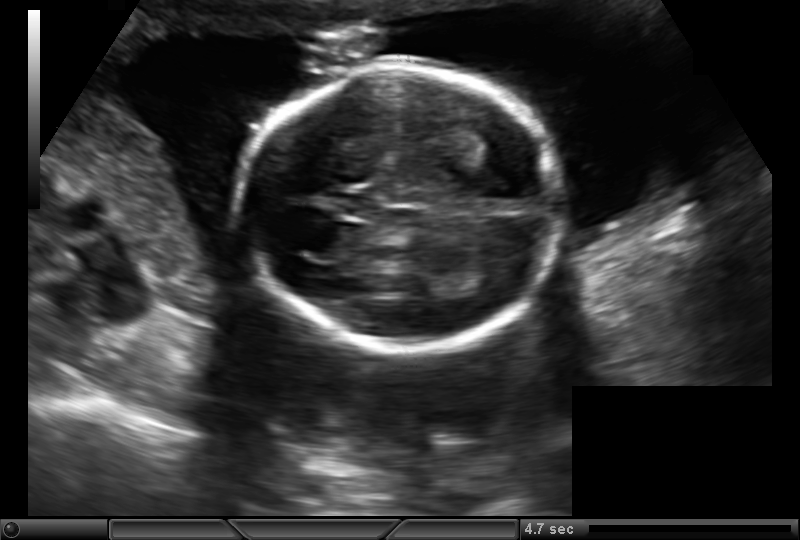
From this fetal ultrasound, estimate the head circumference (image width 129.0 mm).

Head circumference: 160.4 mm.